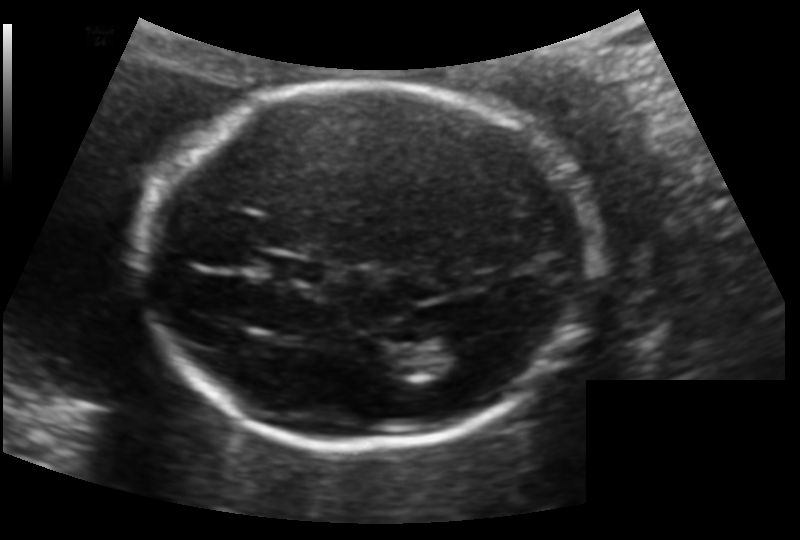
Fetal head ultrasound. Image width: 106.4 mm. Locate the lateral ventricle.

Lateral ventricle: [424,329,484,375]